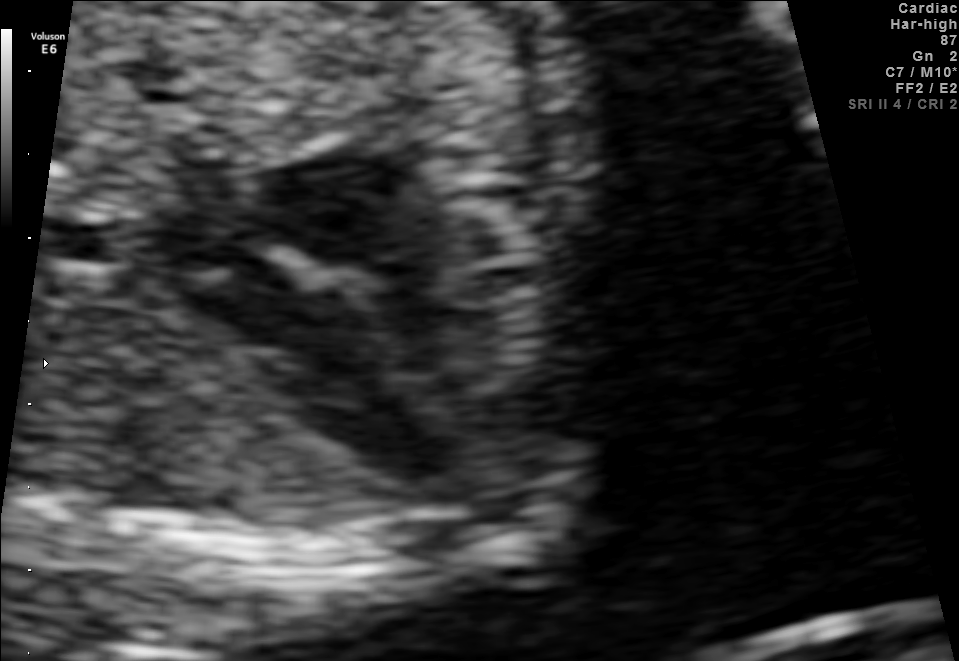
Identify the standard plane in this ultrasound image: fetal abdomen, fetal brain, fetal femur, fetal thorax, maternal cervix, or other. If it's fetal brain and one of the three standard brain planes (trans-thalamic, trans-cerebellum, trans-ventricular), name which.

Fetal thorax